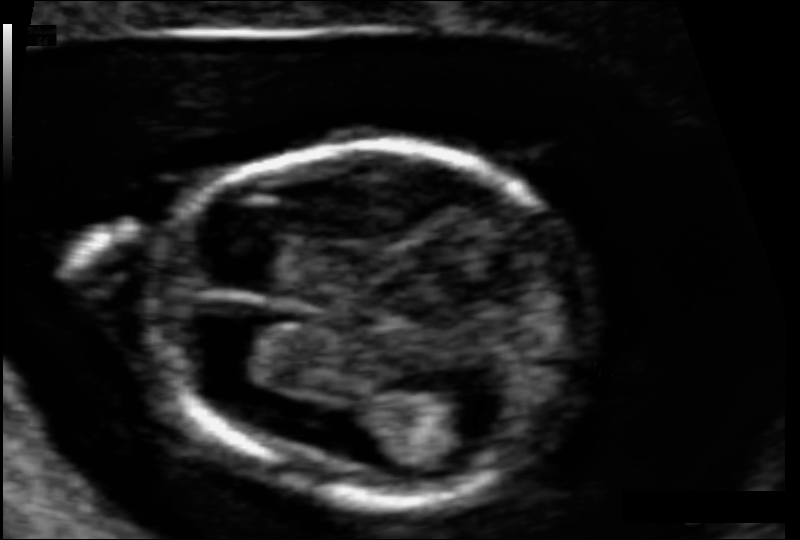
Fetal head ultrasound. Image width: 50.1 mm. Locate the fetal head and, if visible, the cavum septum pellucidum (CSP) and lateral ventricle (LV). Give bounding boxes as [x1,y1,x2,y2].

Head: [149,145,592,502]